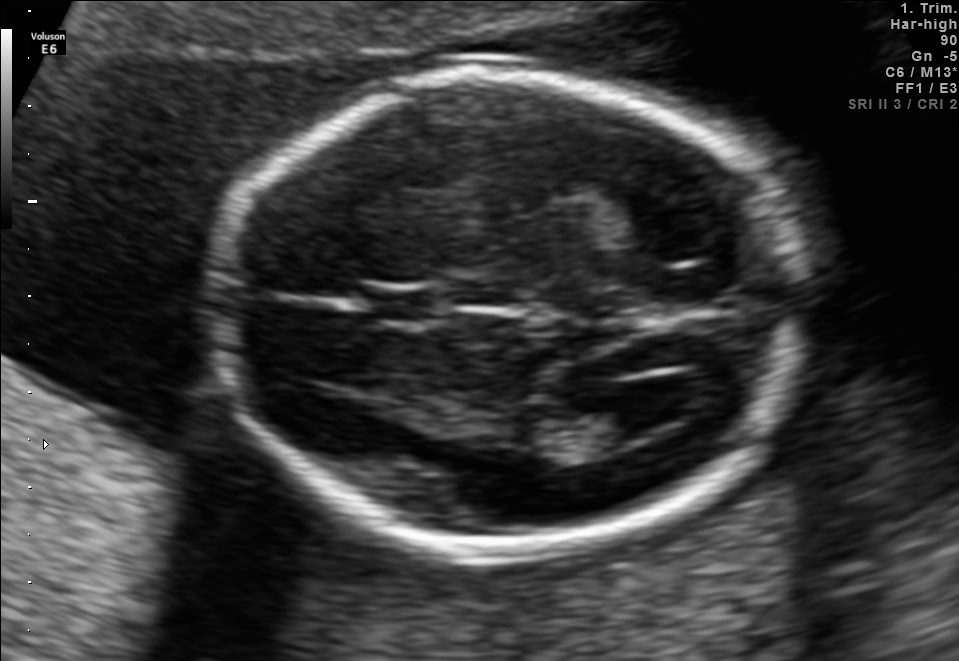
Fetal brain, trans-ventricular plane. Where is the lateral ventricle?

Lateral ventricle bounding box: [598,371,692,440]